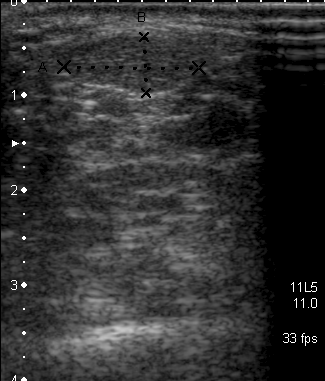
Classify this ultrasound image as one of these — fetal abdomen, fetal brain, fetal femur, fetal thorax, maternal cervix, or other. If it's fetal brain and one of the three standard brain planes (trans-thalamic, trans-cerebellum, trans-ventricular), name which.

Other